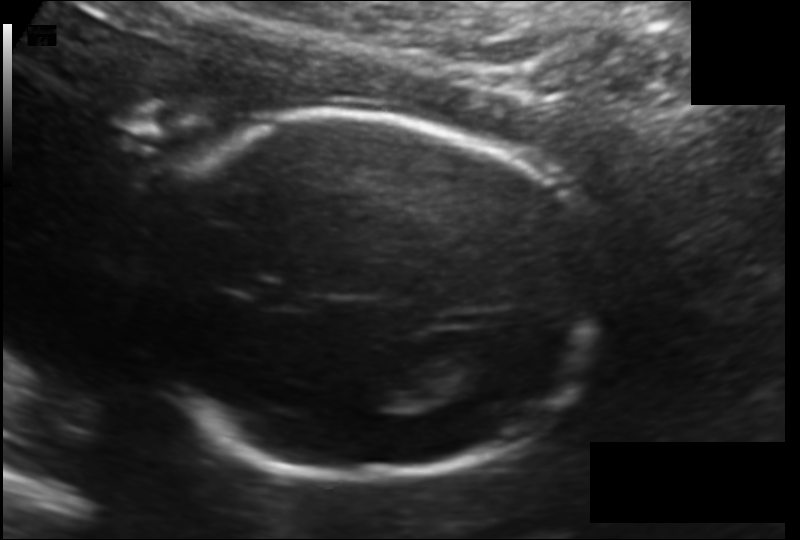
Fetal head ultrasound. Image width: 107.8 mm. Locate the fetal head.

Head: [133,112,598,480]